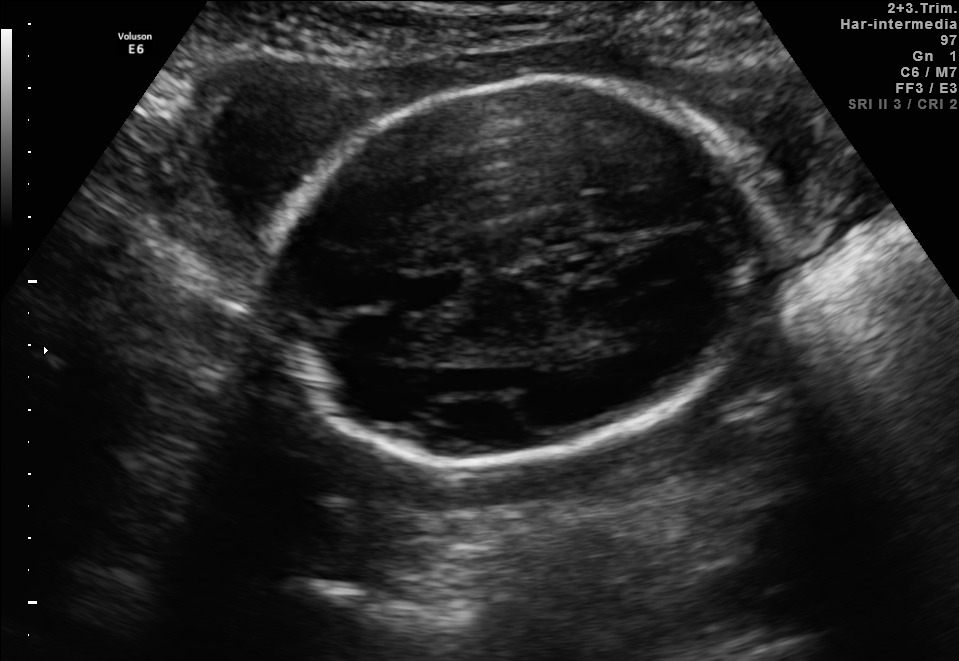
This is a 2D ultrasound frame. Does it show fetal abdomen, fetal brain, fetal femur, fetal thorax, maternal cervix, or other? If it's fetal brain and one of the three standard brain planes (trans-thalamic, trans-cerebellum, trans-ventricular), name which.

Fetal brain (trans-thalamic plane)